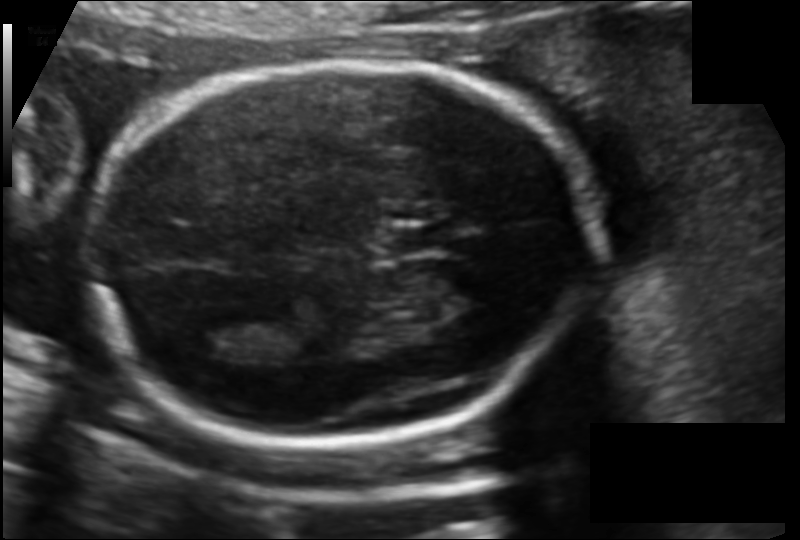
Fetal head ultrasound. Image width: 96.2 mm. Locate the fetal head and, if visible, the cavum septum pellucidum (CSP) and lateral ventricle (LV). Give bounding boxes as [x1,y1,x2,y2].

Head: [85,64,600,440]
CSP: [379,221,455,259]
Lateral ventricle: [185,323,251,360]